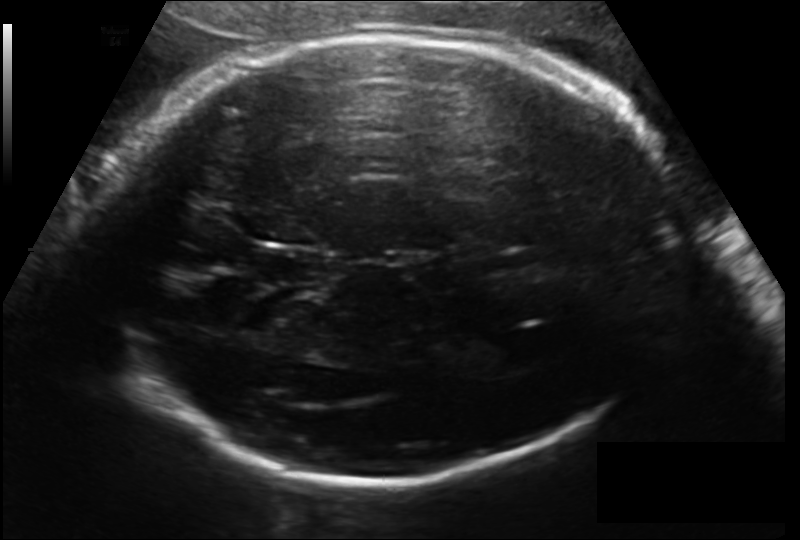
In this fetal head ultrasound, give the bounding box of the cavum septum pellucidum. Image width: 136.7 mm.

[250,247,325,288]